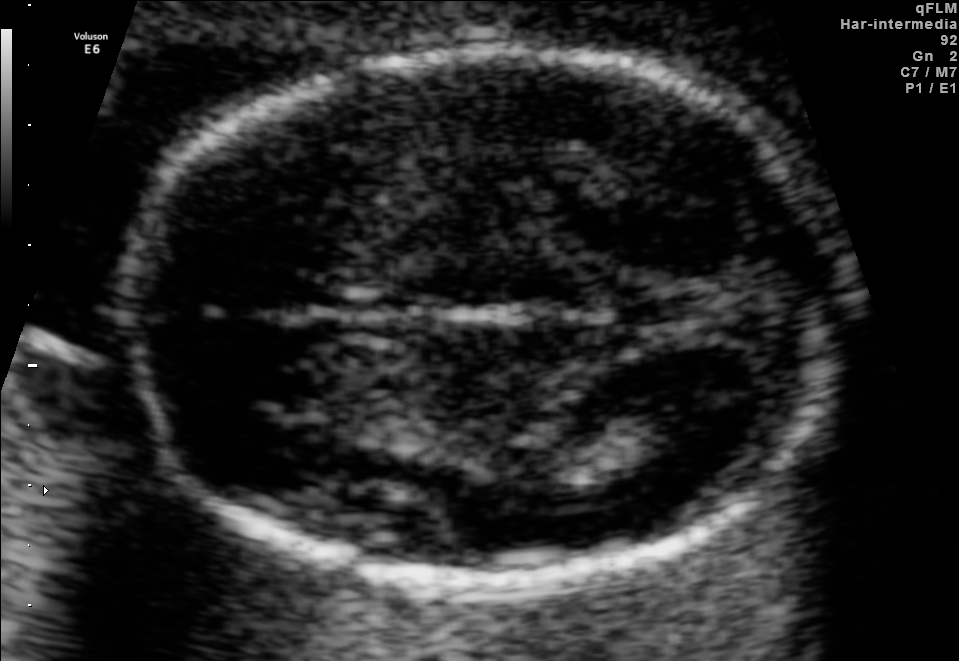
Classify this ultrasound image as one of these — fetal abdomen, fetal brain, fetal femur, fetal thorax, maternal cervix, or other. If it's fetal brain and one of the three standard brain planes (trans-thalamic, trans-cerebellum, trans-ventricular), name which.

Fetal brain (trans-thalamic plane)